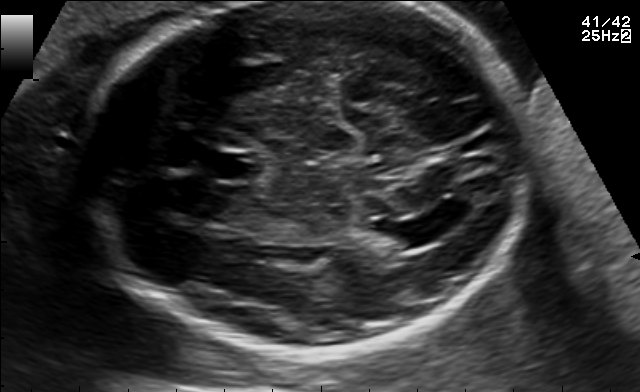
Fetal brain, trans-ventricular plane. Locate the cavum septum pellucidum.

CSP: [197,150,263,183]